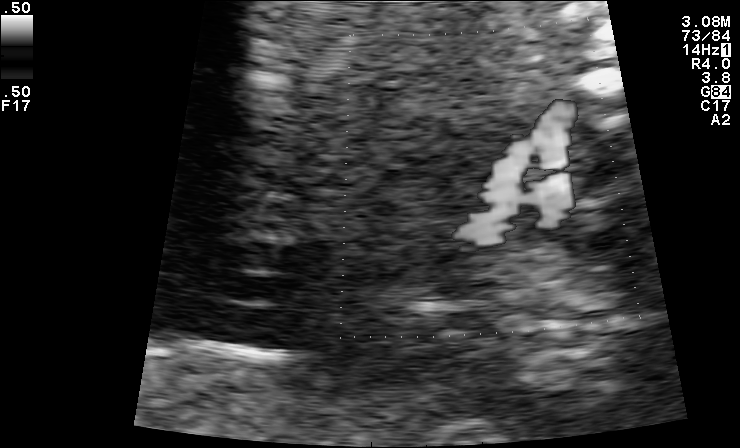
Which standard ultrasound plane is shown: fetal abdomen, fetal brain, fetal femur, fetal thorax, maternal cervix, or other? If it's fetal brain and one of the three standard brain planes (trans-thalamic, trans-cerebellum, trans-ventricular), name which.

Other